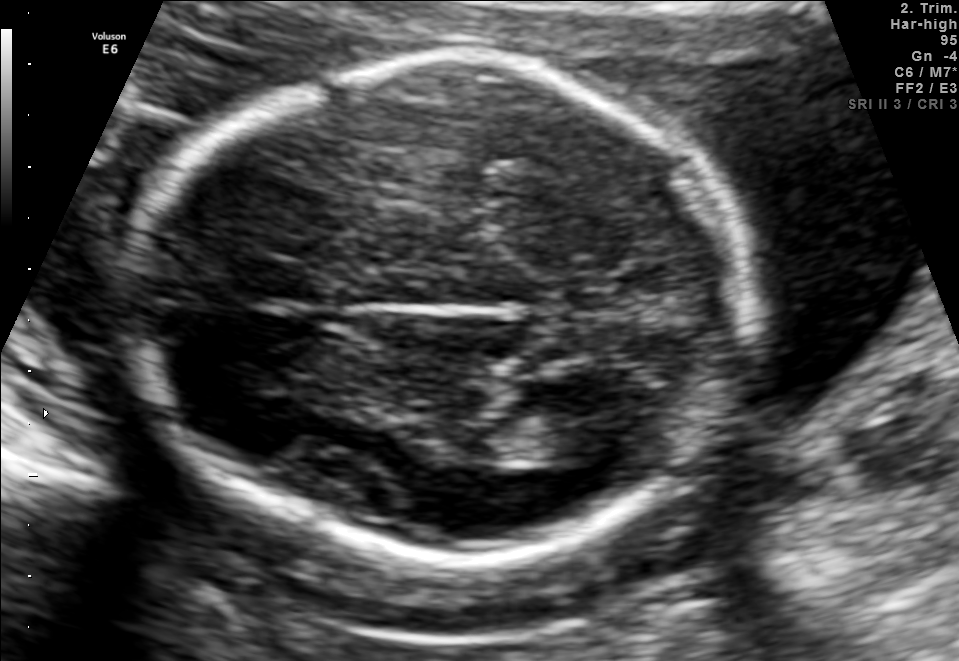
In this fetal brain, trans-thalamic plane, give the bounding box of the lateral ventricle.

[515,409,619,469]